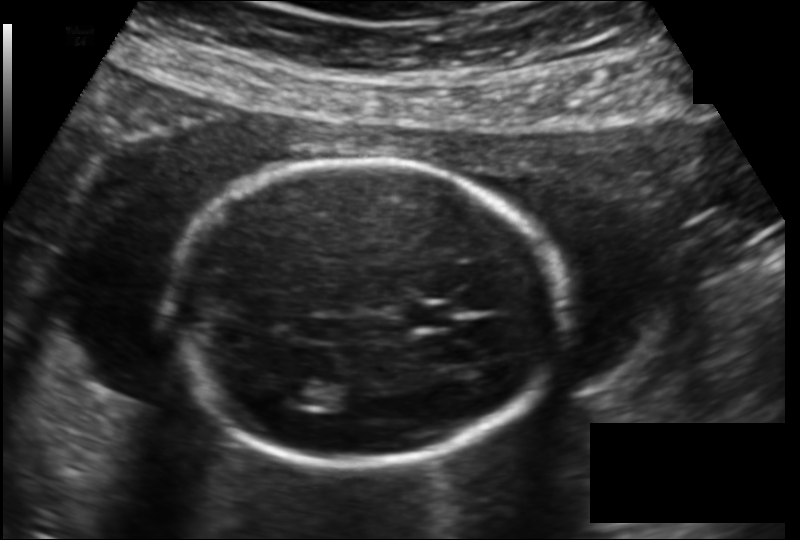
Fetal head ultrasound. Image width: 119.1 mm. Give [x1,y1,x2,y2] bounding boxes for each visible structure among: fetal head, CSP, LV.

Head: [173,162,561,462]
CSP: [408,305,452,327]
Lateral ventricle: [272,374,323,412]